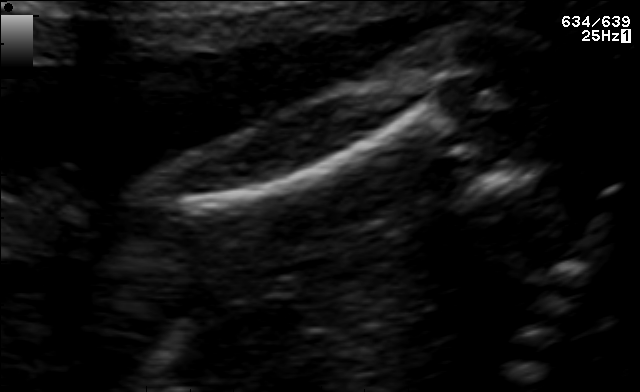
Which standard ultrasound plane is shown: fetal abdomen, fetal brain, fetal femur, fetal thorax, maternal cervix, or other? If it's fetal brain and one of the three standard brain planes (trans-thalamic, trans-cerebellum, trans-ventricular), name which.

Fetal femur